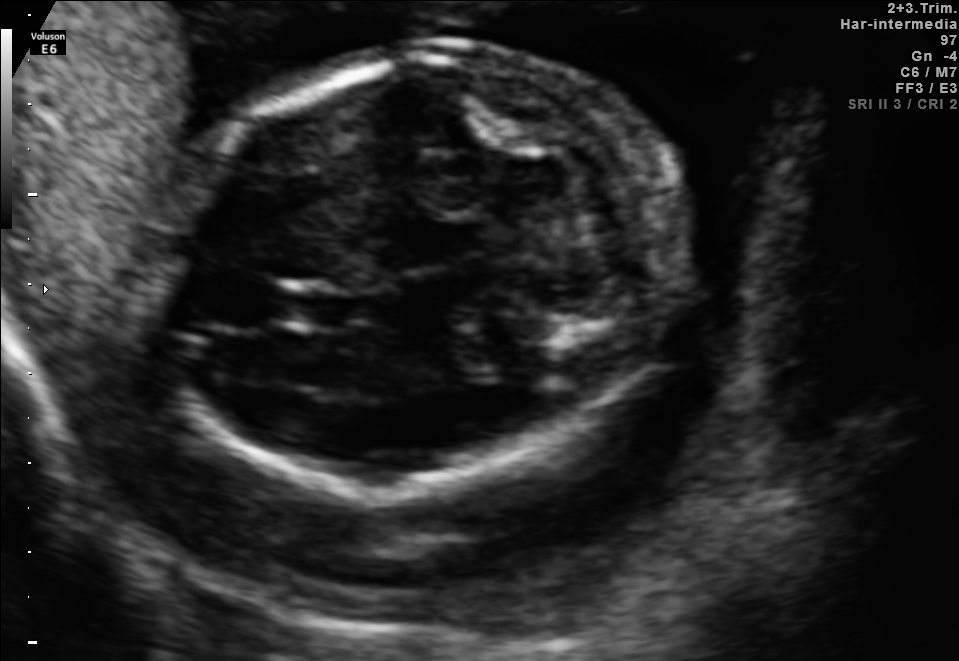
Fetal brain, trans-cerebellum plane. Locate the fetal head.

Head: [146,54,685,485]